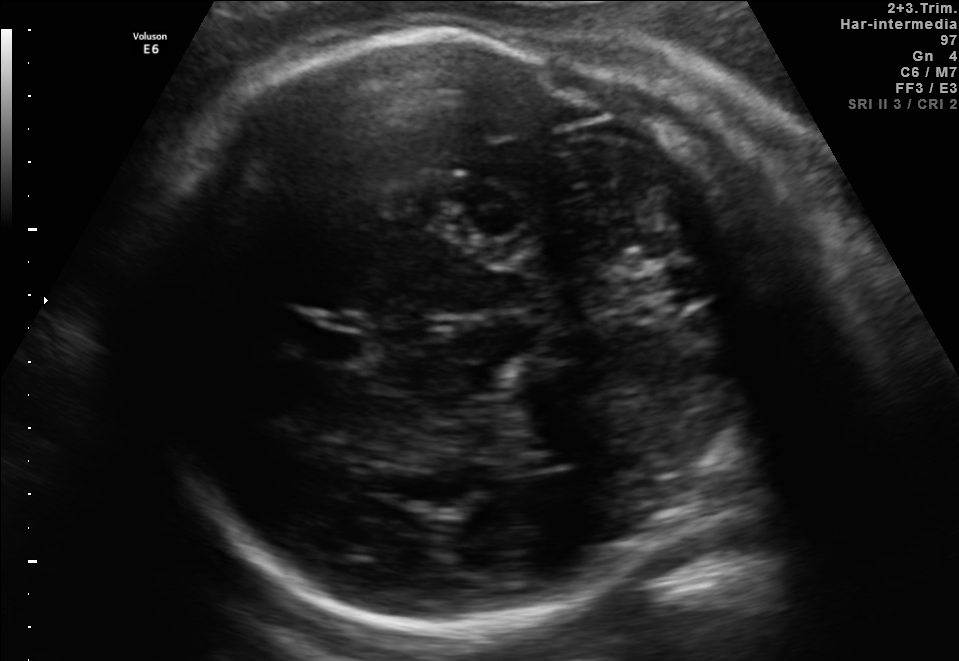
Fetal brain, trans-thalamic plane. Where is the cavum septum pellucidum?

CSP bounding box: [300,328,367,365]